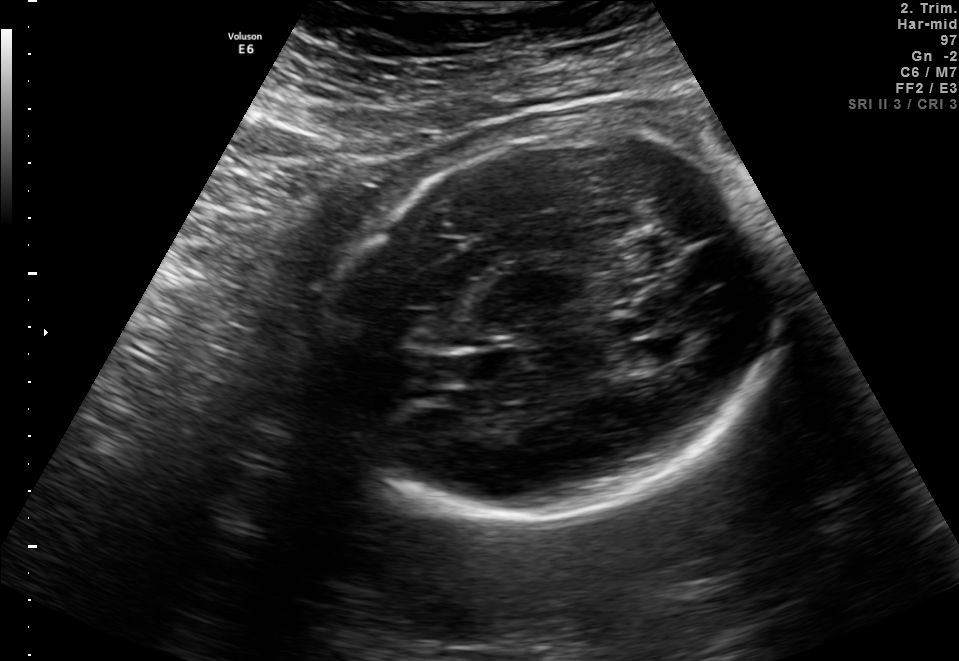
Fetal brain, trans-ventricular plane. Give [x1,y1,x2,y2] bounding boxes for each visible structure among: fetal head, CSP, LV.

Head: [317,127,790,526]